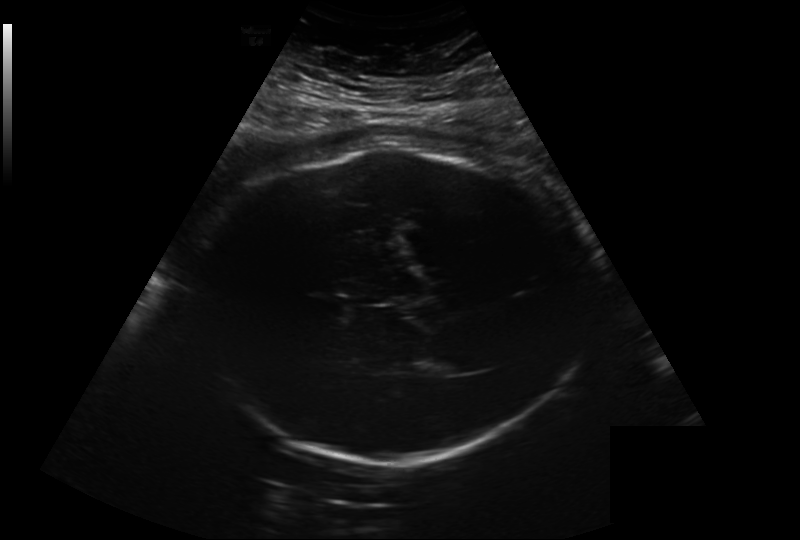
Fetal head ultrasound. Image width: 225.2 mm. Locate the lateral ventricle.

Lateral ventricle: [428,352,470,376]